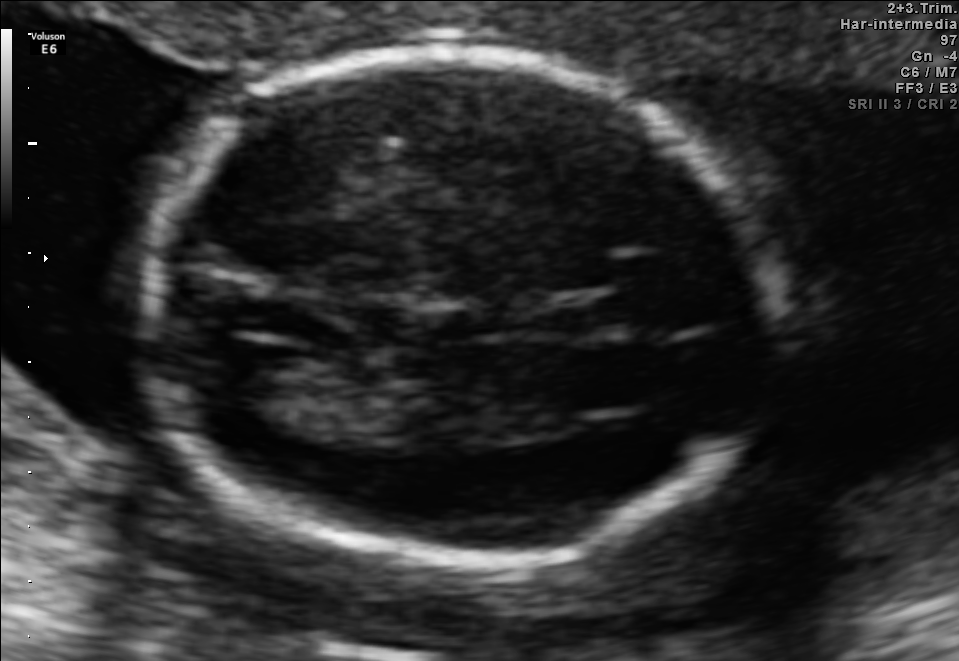
Fetal brain, trans-ventricular plane. Locate the fetal head.

Head: [124,44,797,579]